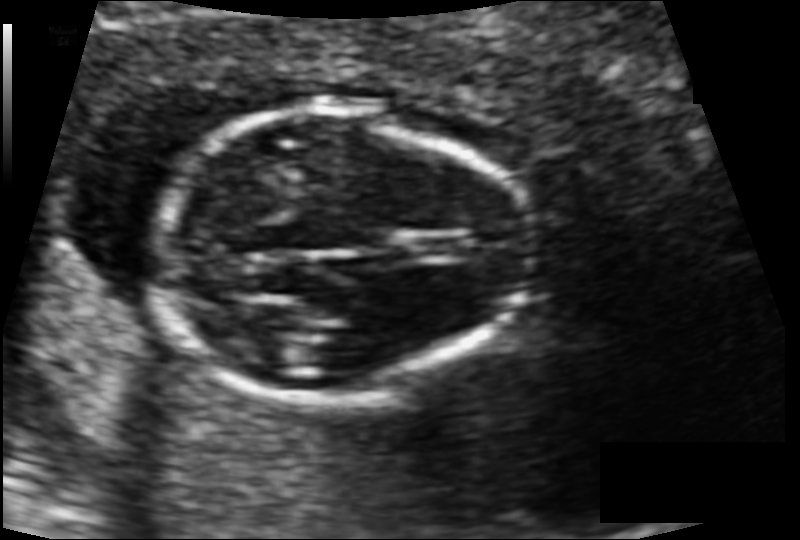
Fetal head ultrasound. Image width: 71.4 mm. Locate the fetal head.

Head: [152,101,536,399]